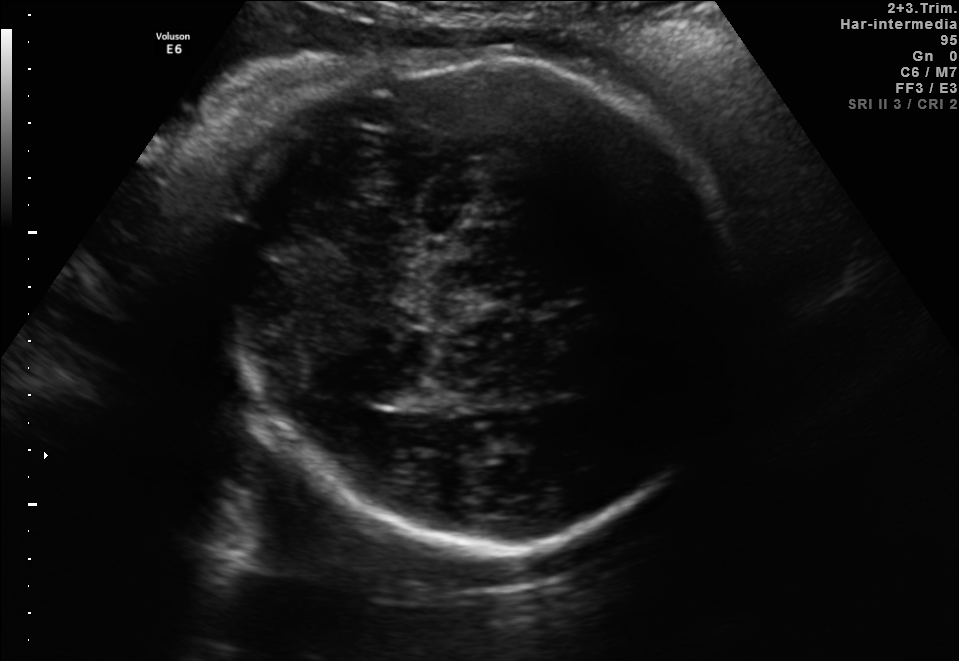
Fetal brain, trans-thalamic plane. Where is the fetal head?

Head bounding box: [218,56,735,549]